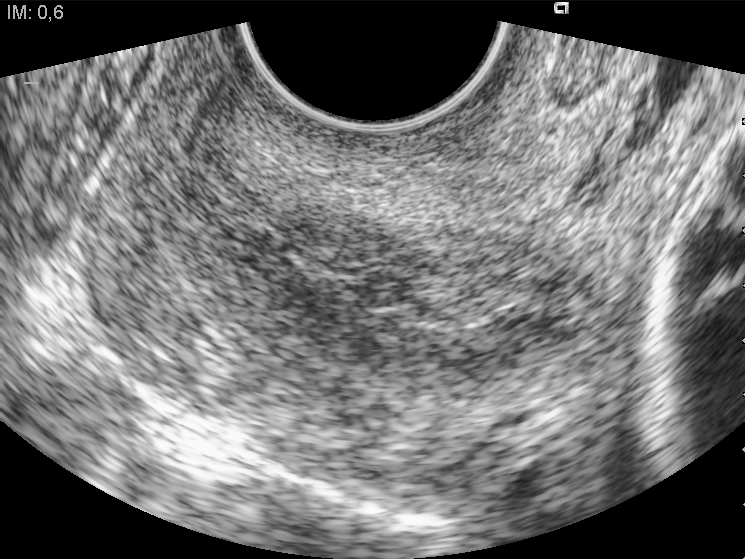
Which standard ultrasound plane is shown: fetal abdomen, fetal brain, fetal femur, fetal thorax, maternal cervix, or other? If it's fetal brain and one of the three standard brain planes (trans-thalamic, trans-cerebellum, trans-ventricular), name which.

Maternal cervix